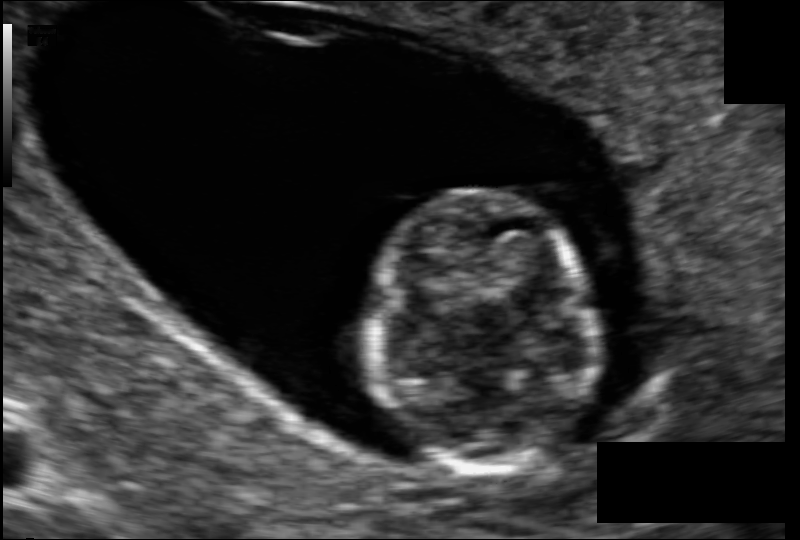
Fetal head ultrasound. Image width: 73.7 mm. Locate the fetal head and, if visible, the cavum septum pellucidum (CSP) and lateral ventricle (LV). Give bounding boxes as [x1,y1,x2,y2].

Head: [370,192,591,469]